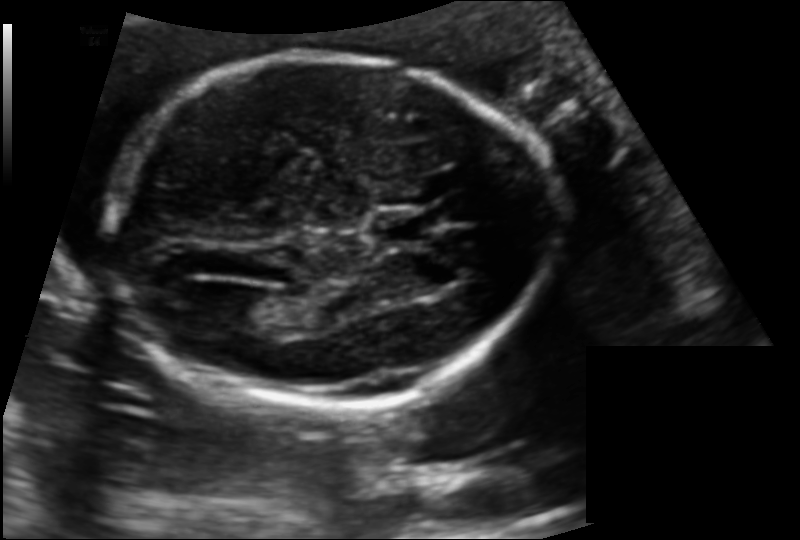
In this fetal head ultrasound, give the bounding box of the cavum septum pellucidum. Image width: 105.8 mm.

[376,211,431,243]